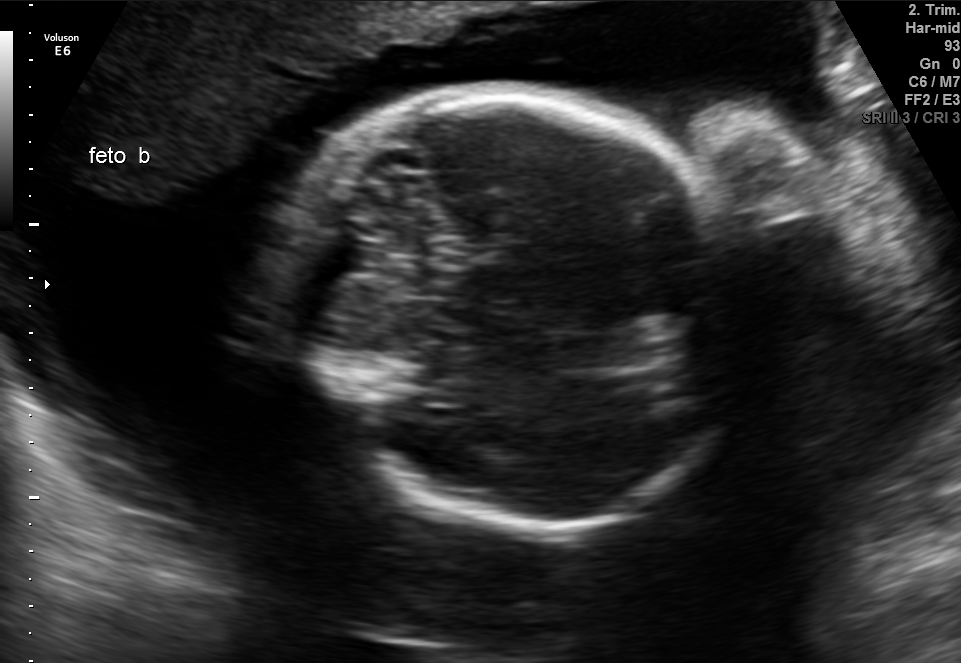
Fetal brain, trans-cerebellum plane. Give [x1,y1,x2,y2] bounding boxes for each visible structure among: fetal head, CSP, LV.

Head: [286,88,750,527]